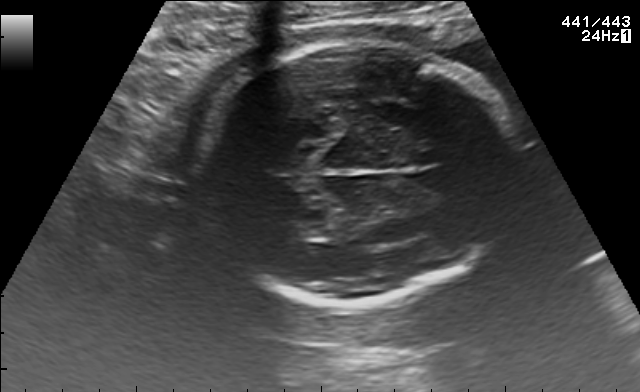
In this fetal brain, trans-thalamic plane, give bounding boxes for the head outline, cavum septum pellucidum (CSP), and lateral ventricle (LV), where visible.

Head: [195,42,513,305]